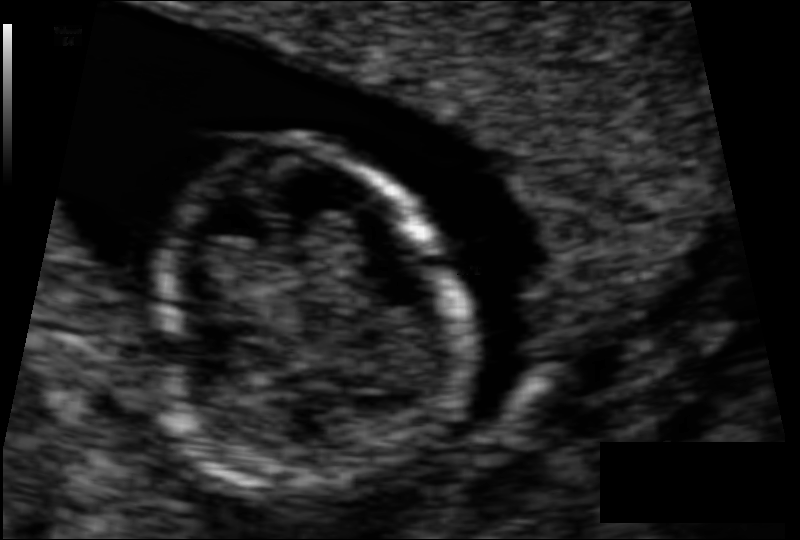
In this fetal head ultrasound, give bounding boxes for the head outline, cavum septum pellucidum (CSP), and lateral ventricle (LV), where visible. Image width: 49.5 mm.

Head: [147,138,458,485]